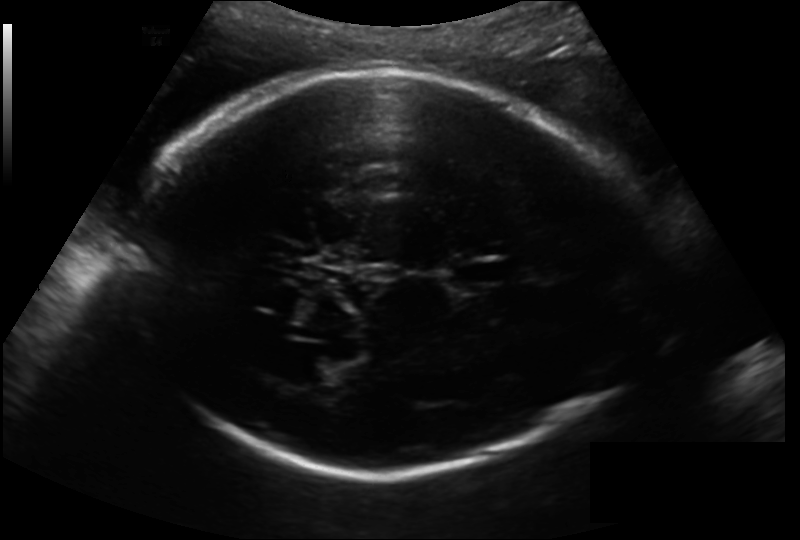
In this fetal head ultrasound, give the bounding box of the cavum septum pellucidum. Image width: 154.5 mm.

[450,258,507,287]